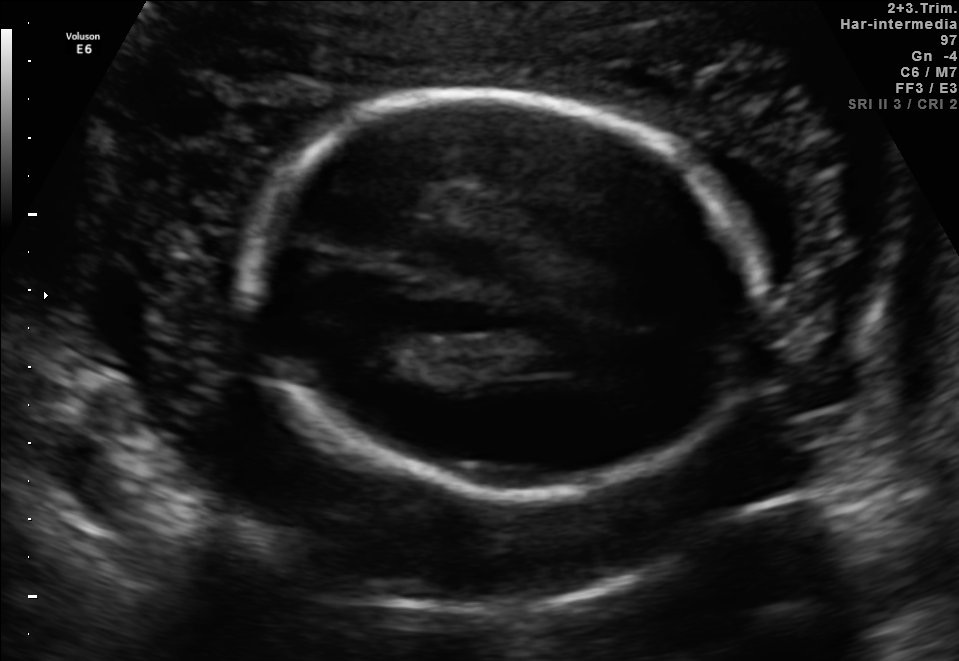
Fetal brain, trans-thalamic plane. Locate the fetal head and, if visible, the cavum septum pellucidum (CSP) and lateral ventricle (LV). Give bounding boxes as [x1,y1,x2,y2].

Head: [250,98,765,499]